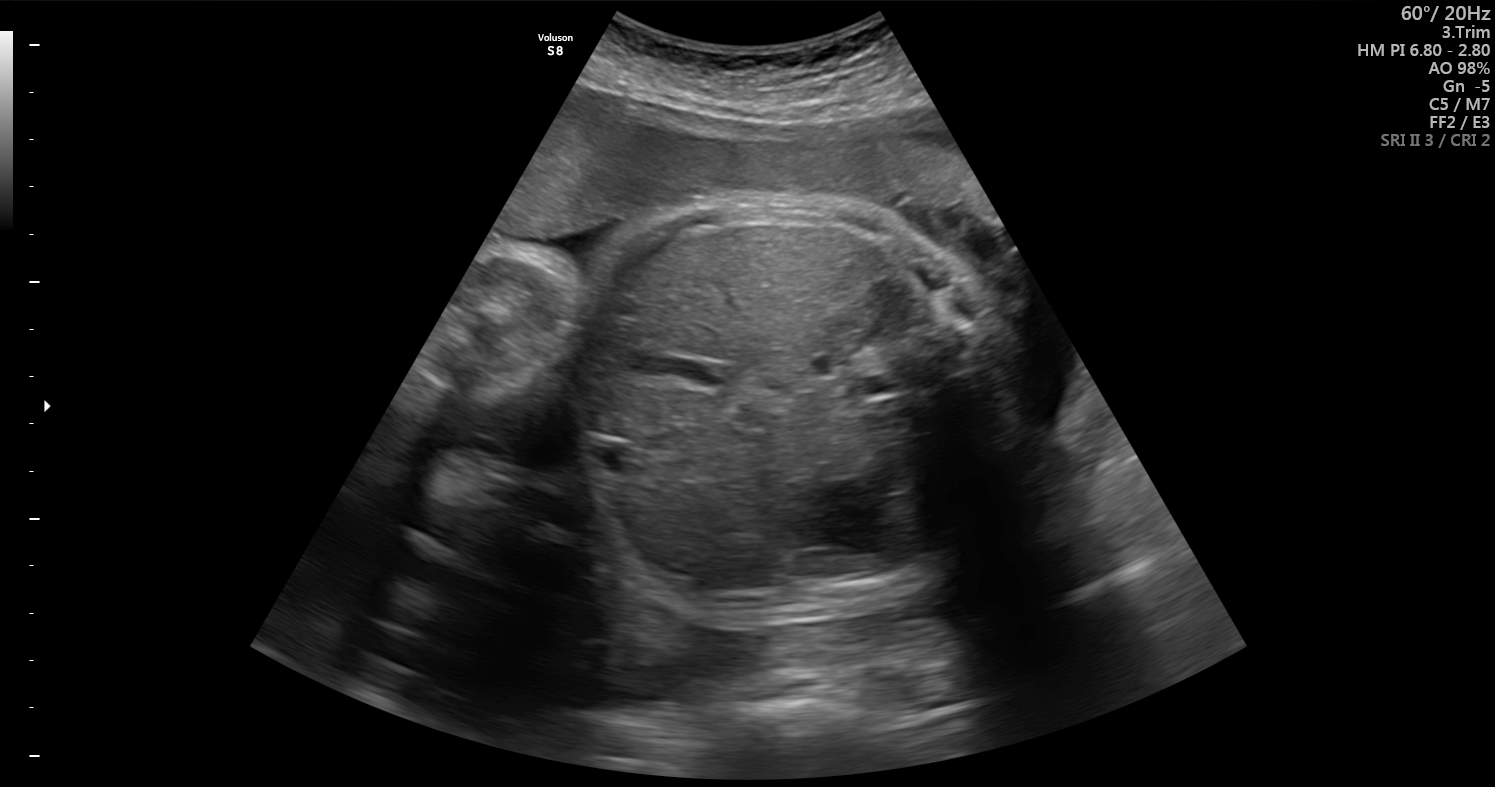
This is a 2D ultrasound frame. Does it show fetal abdomen, fetal brain, fetal femur, fetal thorax, maternal cervix, or other? If it's fetal brain and one of the three standard brain planes (trans-thalamic, trans-cerebellum, trans-ventricular), name which.

Fetal abdomen